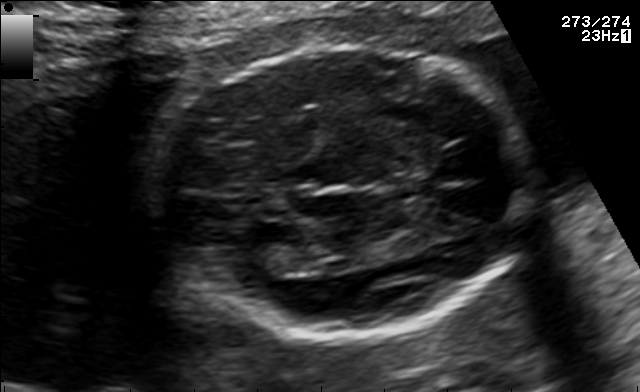
Which standard ultrasound plane is shown: fetal abdomen, fetal brain, fetal femur, fetal thorax, maternal cervix, or other? If it's fetal brain and one of the three standard brain planes (trans-thalamic, trans-cerebellum, trans-ventricular), name which.

Fetal brain (trans-thalamic plane)